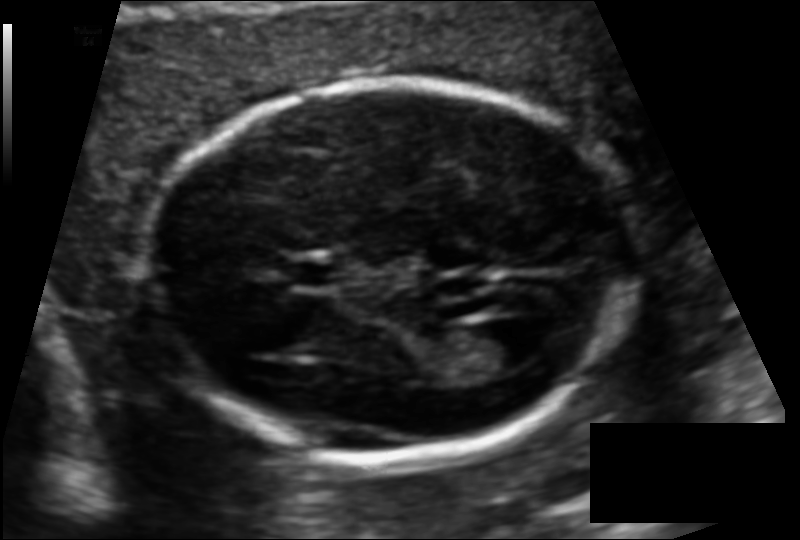
In this fetal head ultrasound, give the bounding box of the lateral ventricle. Image width: 88.0 mm.

[462,311,551,378]